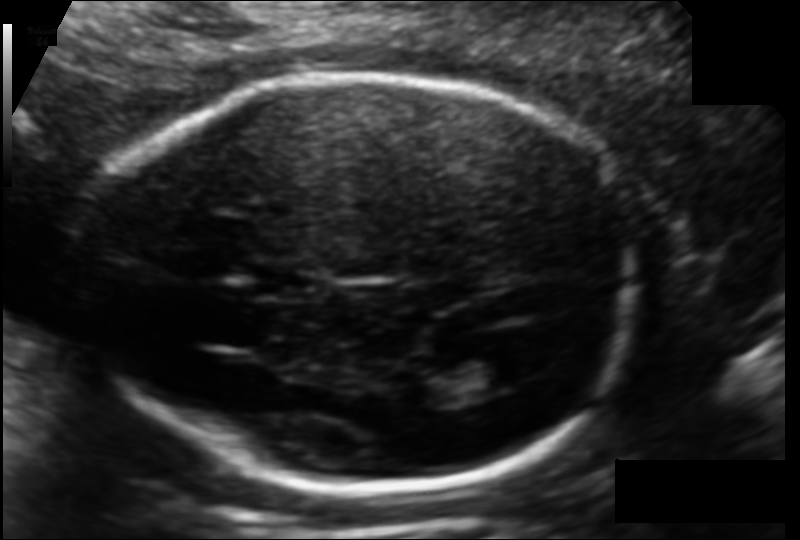
Measure the fetal head circumference shown in this ultrasound image. Image width: 90.5 mm.

Head circumference: 181.2 mm.